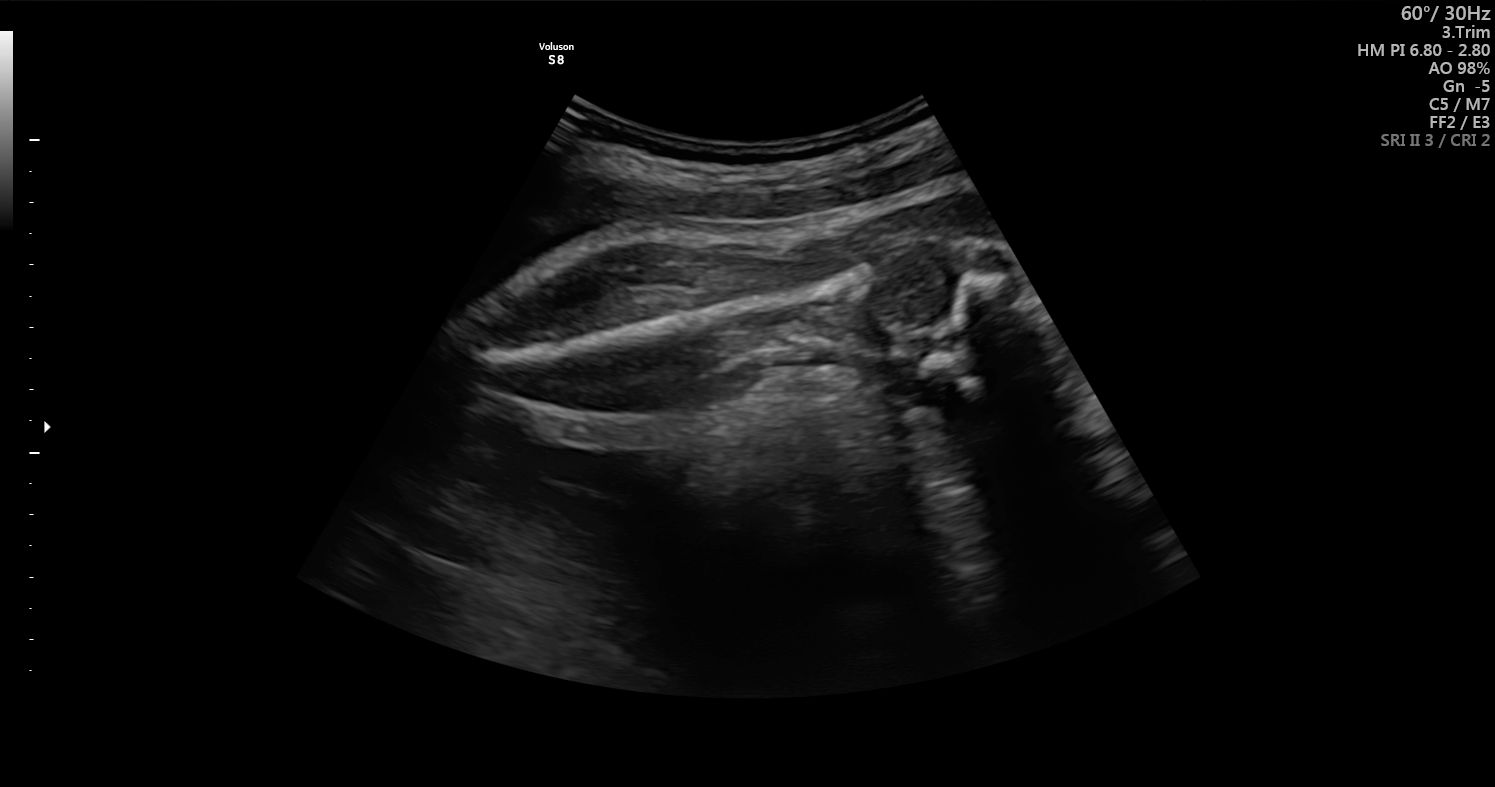
Which standard ultrasound plane is shown: fetal abdomen, fetal brain, fetal femur, fetal thorax, maternal cervix, or other? If it's fetal brain and one of the three standard brain planes (trans-thalamic, trans-cerebellum, trans-ventricular), name which.

Fetal femur